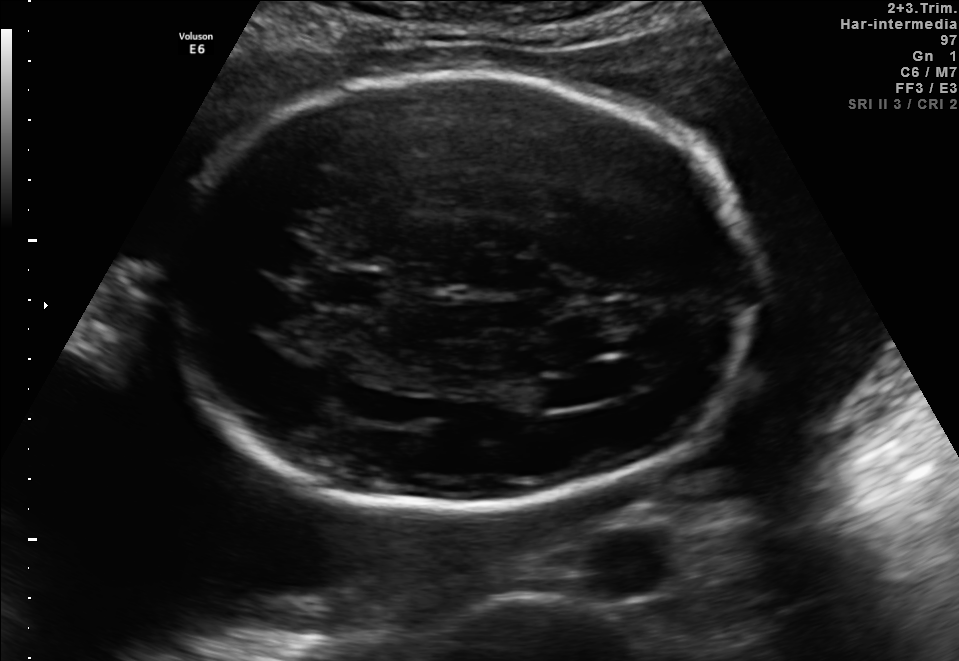
Fetal brain, trans-ventricular plane. Locate the fetal head and, if visible, the cavum septum pellucidum (CSP) and lateral ventricle (LV). Give bounding boxes as [x1,y1,x2,y2].

Head: [166,68,759,513]
CSP: [314,267,377,308]
Lateral ventricle: [531,375,590,413]